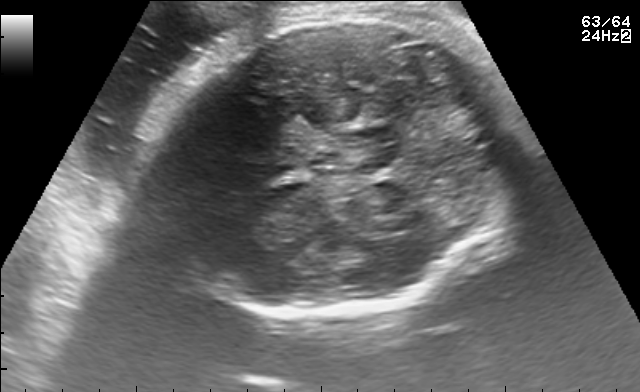
Fetal brain, trans-cerebellum plane. Locate the fetal head and, if visible, the cavum septum pellucidum (CSP) and lateral ventricle (LV). Give bounding boxes as [x1,y1,x2,y2].

Head: [151,13,519,317]